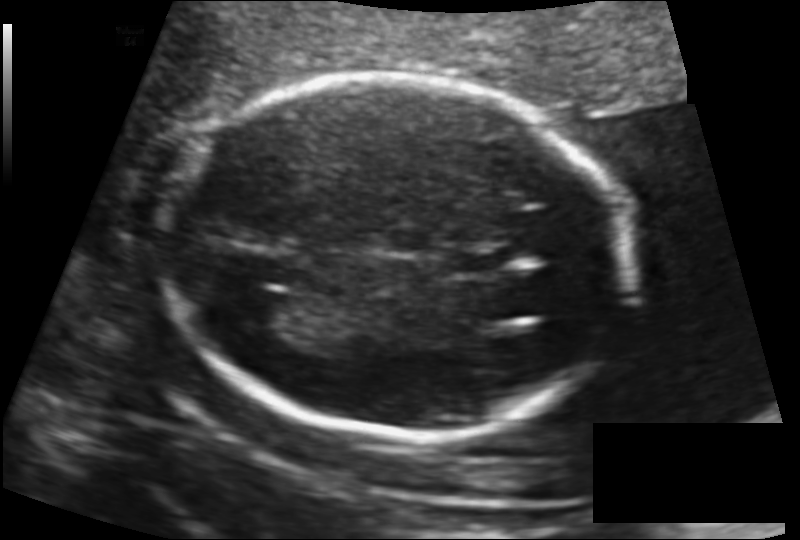
What is the fetal head circumference? Image width is 104.1 mm.

175.8 mm